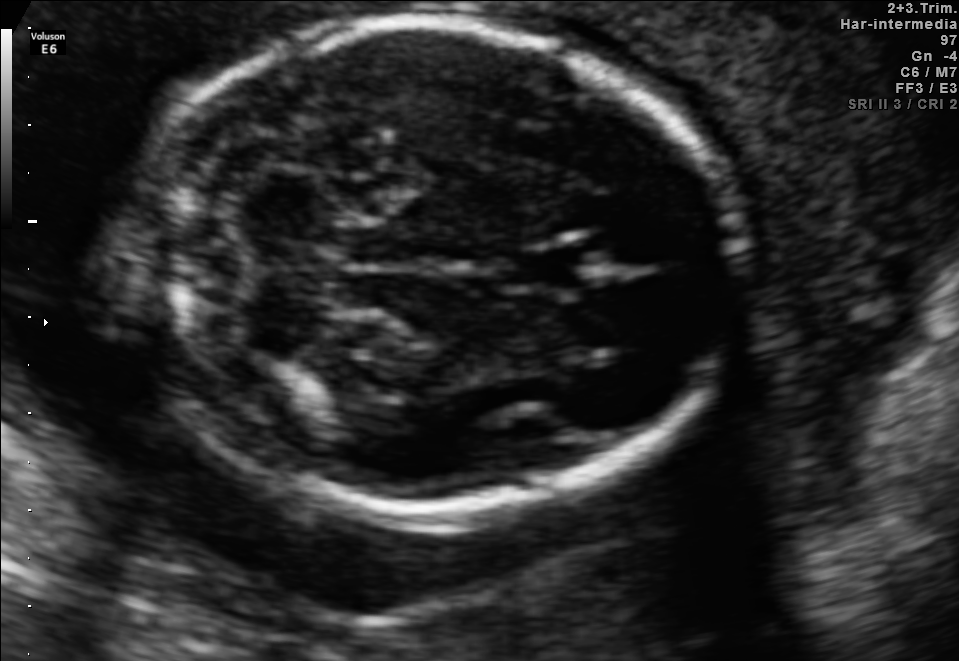
Fetal brain, trans-cerebellum plane. Where is the fetal head?

Head bounding box: [130,23,739,518]